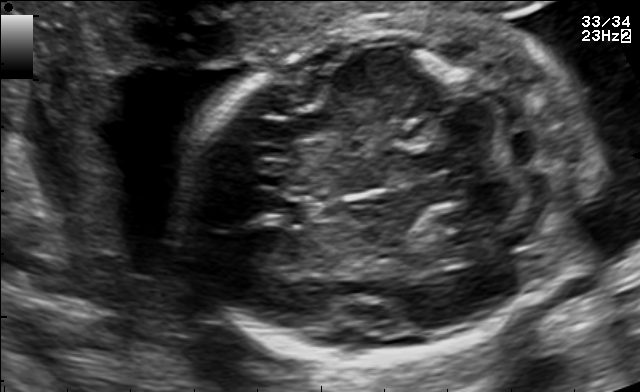
Fetal brain, trans-cerebellum plane. Where is the cavum septum pellucidum?

CSP bounding box: [275,198,320,229]